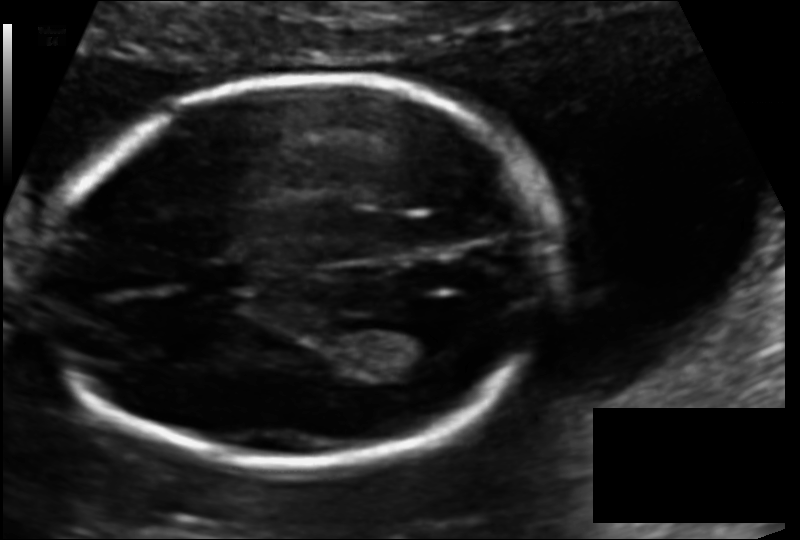
Fetal head ultrasound. Image width: 90.5 mm. Locate the cavum septum pellucidum.

CSP: [180,258,252,300]